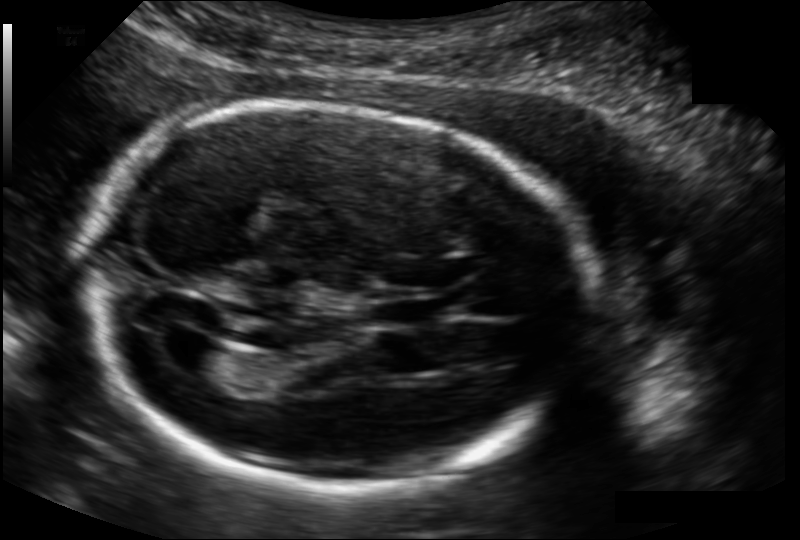
From this fetal ultrasound, estimate the head circumference (image width 107.6 mm).

Head circumference: 192.3 mm.